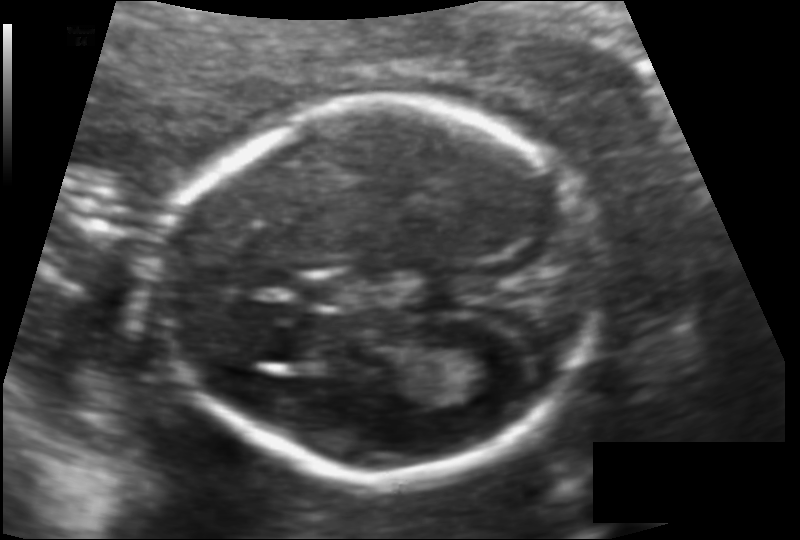
What is the fetal head circumference? Image width is 90.5 mm.

149.1 mm